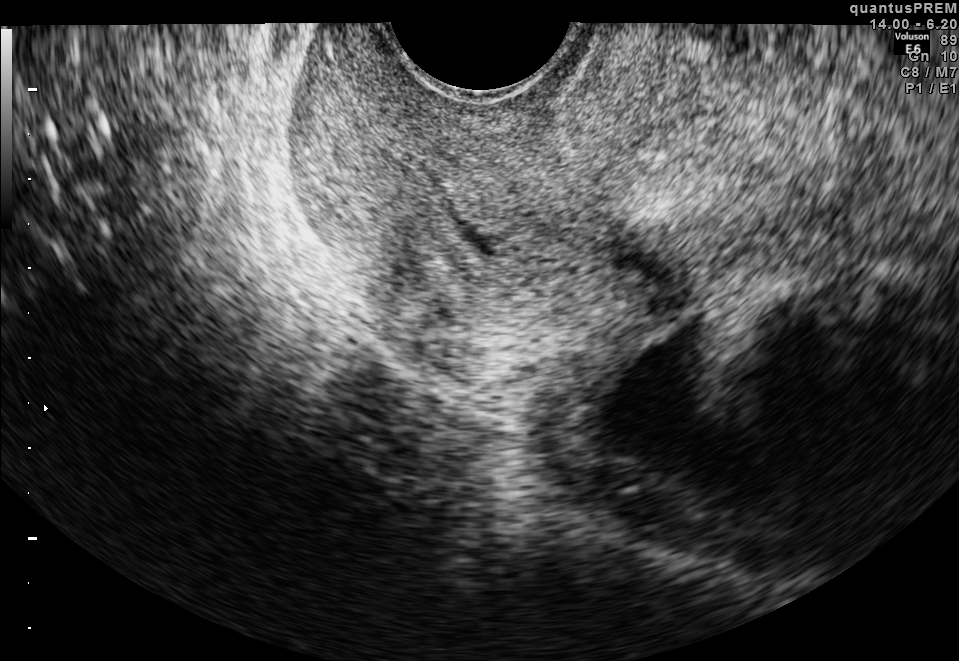
Identify the standard plane in this ultrasound image: fetal abdomen, fetal brain, fetal femur, fetal thorax, maternal cervix, or other. If it's fetal brain and one of the three standard brain planes (trans-thalamic, trans-cerebellum, trans-ventricular), name which.

Maternal cervix